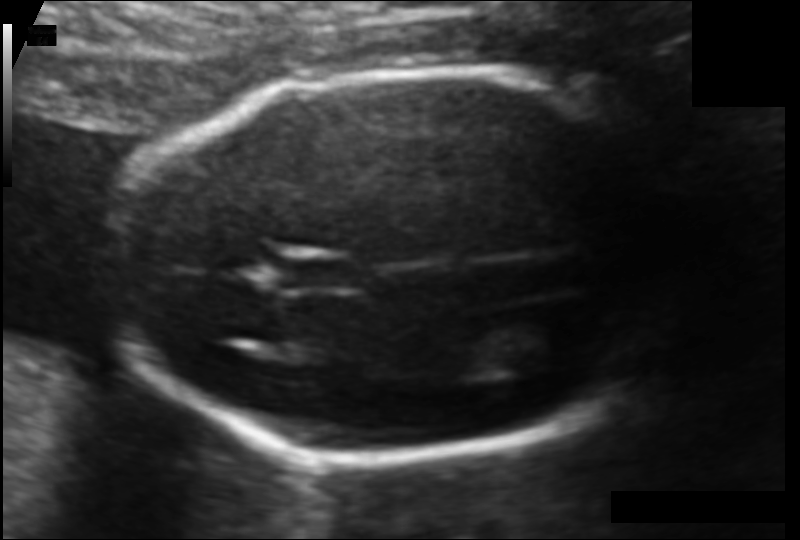
In this fetal head ultrasound, give bounding boxes for the head outline, cavum septum pellucidum (CSP), and lateral ventricle (LV), where visible. Image width: 82.3 mm.

Head: [114,71,669,464]
CSP: [279,259,352,288]
Lateral ventricle: [490,312,584,376]